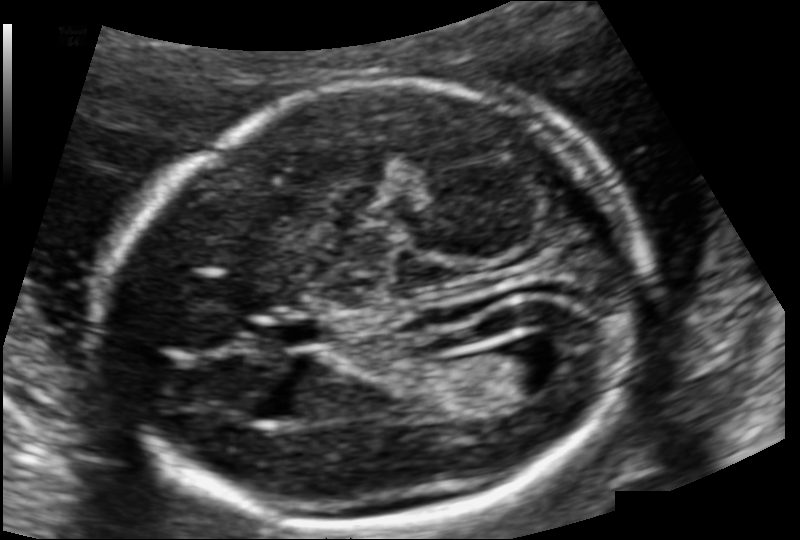
From this fetal ultrasound, estimate the head circumference (image width 89.0 mm).

Head circumference: 176.7 mm.